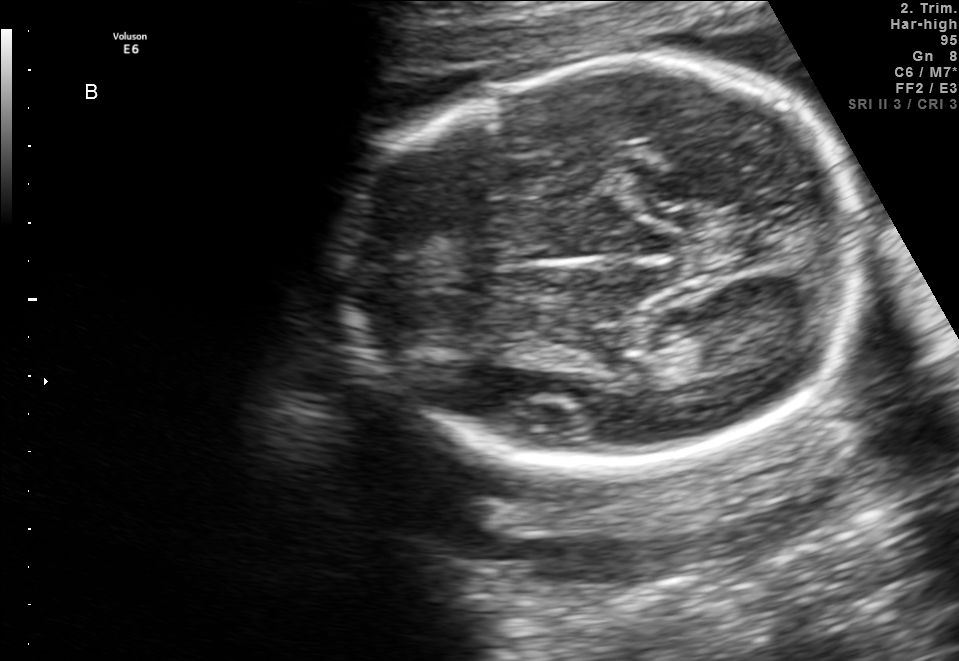
In this fetal brain, trans-thalamic plane, give the bounding box of the fetal head.

[333,66,870,463]